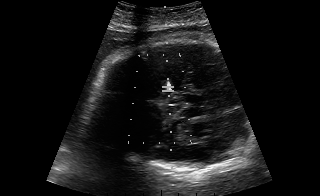
Which standard ultrasound plane is shown: fetal abdomen, fetal brain, fetal femur, fetal thorax, maternal cervix, or other? If it's fetal brain and one of the three standard brain planes (trans-thalamic, trans-cerebellum, trans-ventricular), name which.

Other